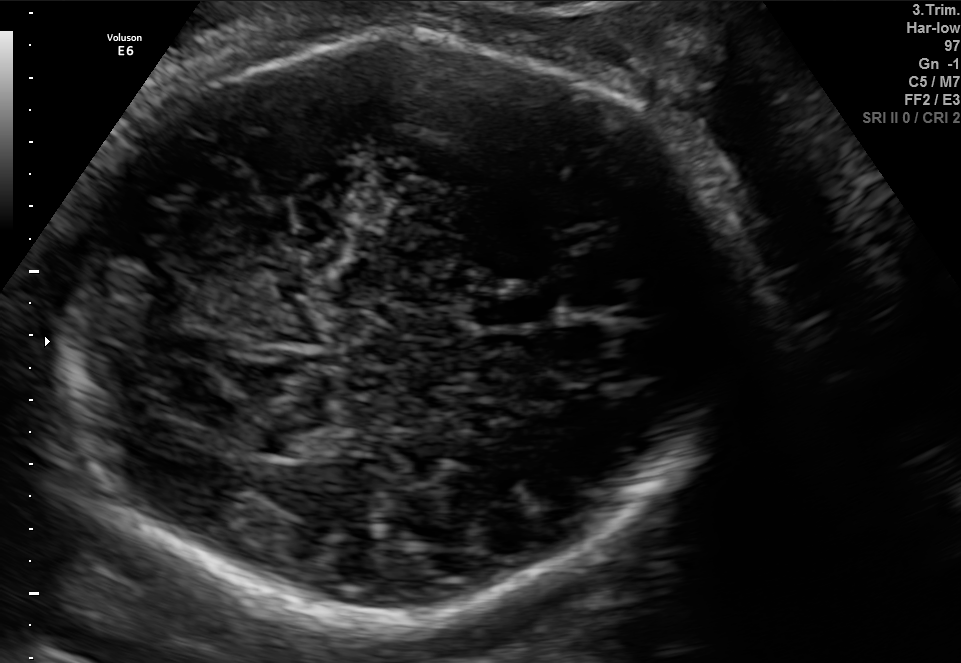
In this fetal brain, trans-cerebellum plane, give the bounding box of the cavum septum pellucidum.

[469,287,558,331]